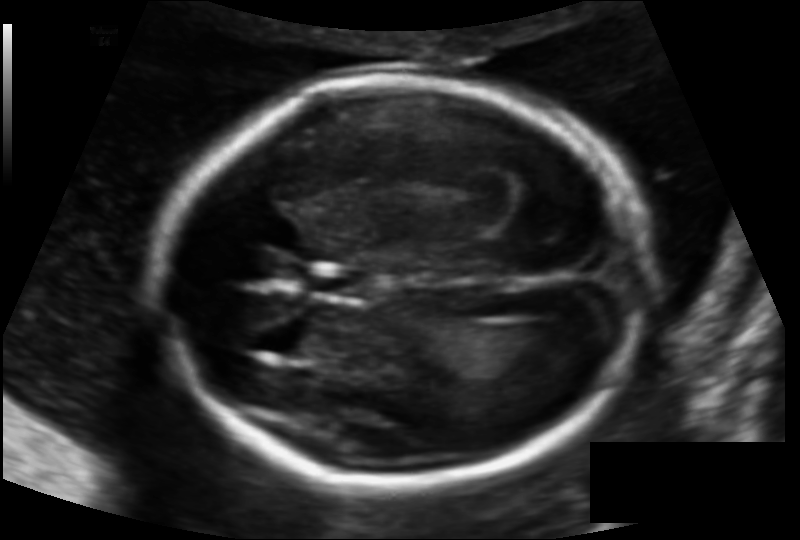
Measure the fetal head circumference shown in this ultrasound image. Image width: 97.8 mm.

Head circumference: 177.1 mm.